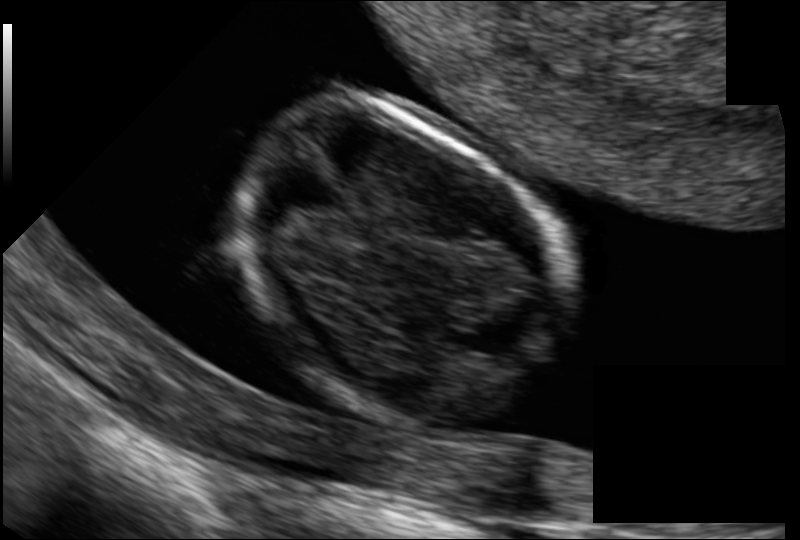
From this fetal ultrasound, estimate the head circumference (image width 55.2 mm).

Head circumference: 72.7 mm.